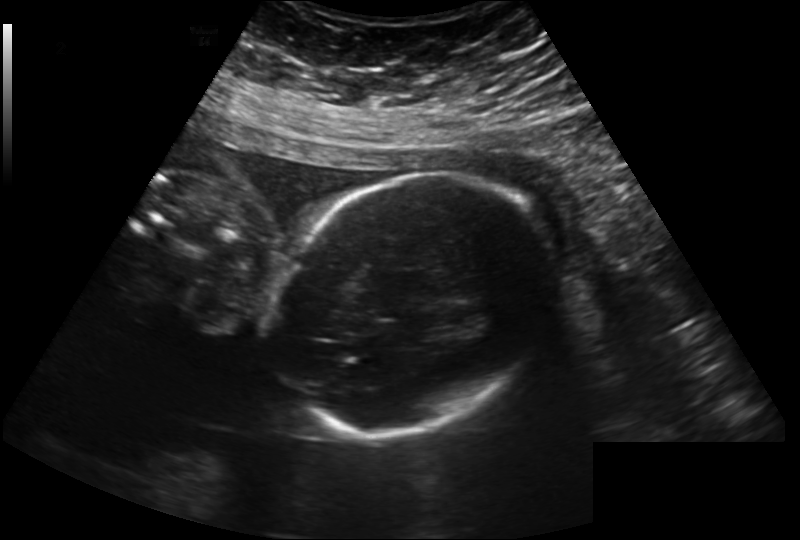
Fetal head ultrasound. Image width: 177.4 mm. Locate the fetal head.

Head: [271,171,546,436]